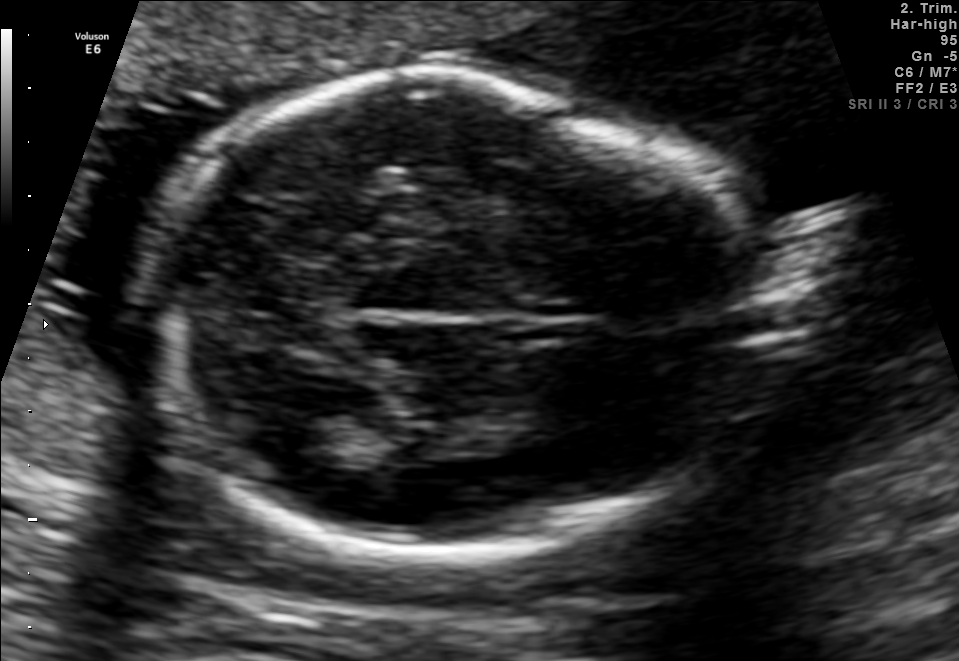
Fetal brain, trans-thalamic plane. Locate the fetal head and, if visible, the cavum septum pellucidum (CSP) and lateral ventricle (LV). Give bounding boxes as [x1,y1,x2,y2].

Head: [149,72,754,547]